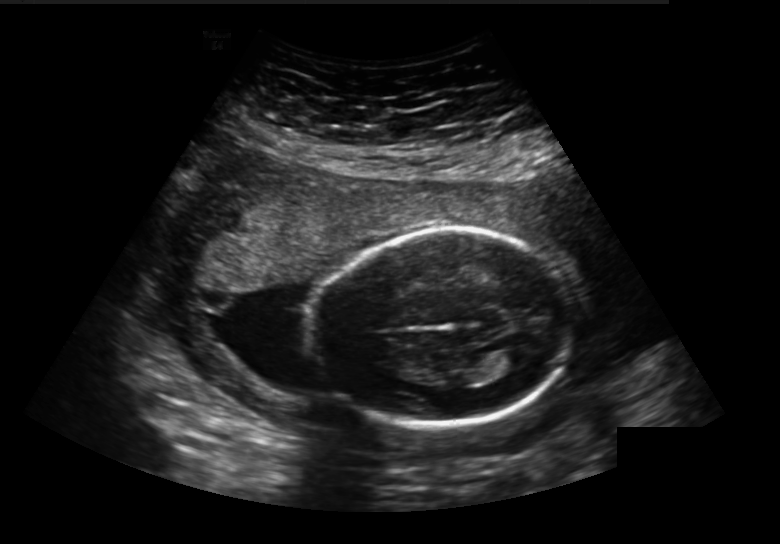
What is the fetal head circumference? Image width is 184.0 mm.

176.3 mm